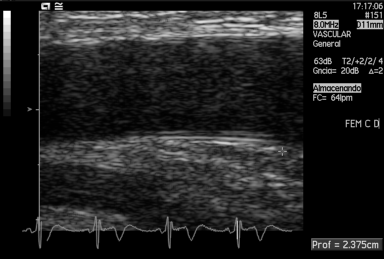
Which standard ultrasound plane is shown: fetal abdomen, fetal brain, fetal femur, fetal thorax, maternal cervix, or other? If it's fetal brain and one of the three standard brain planes (trans-thalamic, trans-cerebellum, trans-ventricular), name which.

Other